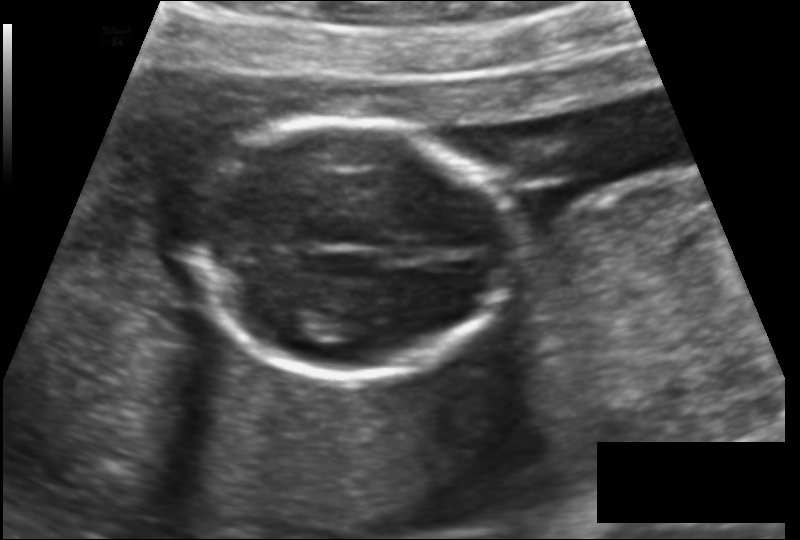
Fetal head ultrasound. Image width: 109.0 mm. Give [x1,y1,x2,y2] bounding boxes for each visible structure among: fetal head, CSP, LV.

Head: [189,122,515,377]